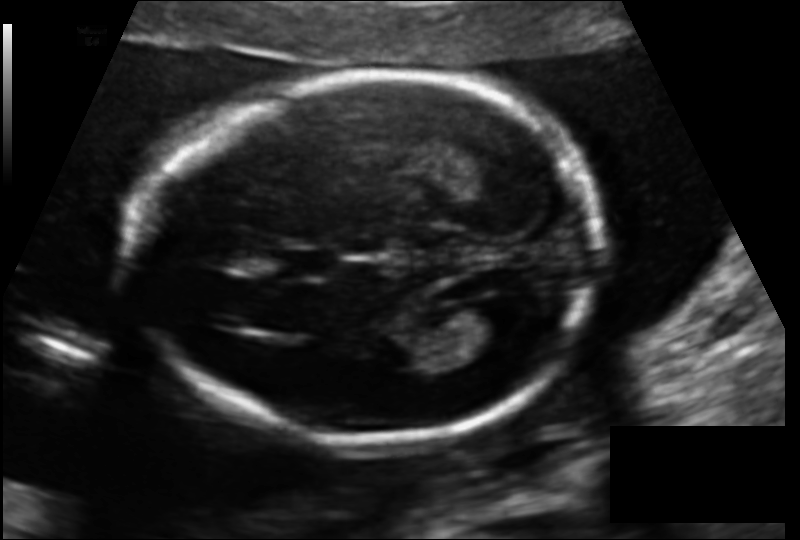
In this fetal head ultrasound, give bounding boxes for the head outline, cavum septum pellucidum (CSP), and lateral ventricle (LV), where visible. Image width: 100.2 mm.

Head: [138,76,597,441]
CSP: [278,248,333,277]
Lateral ventricle: [455,283,533,351]